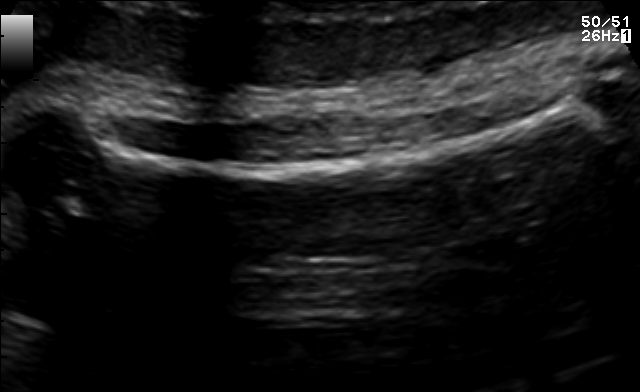
Identify the standard plane in this ultrasound image: fetal abdomen, fetal brain, fetal femur, fetal thorax, maternal cervix, or other. If it's fetal brain and one of the three standard brain planes (trans-thalamic, trans-cerebellum, trans-ventricular), name which.

Fetal femur